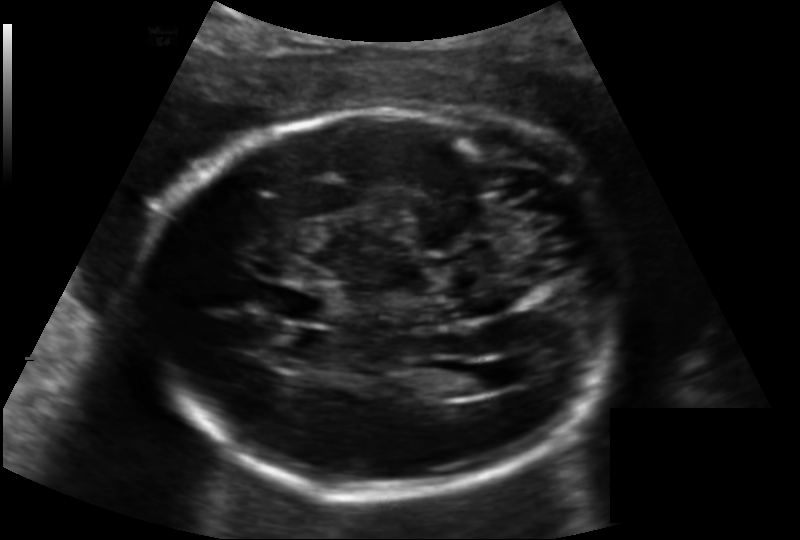
Fetal head ultrasound. Image width: 126.5 mm. Locate the lateral ventricle.

Lateral ventricle: [436,361,500,399]